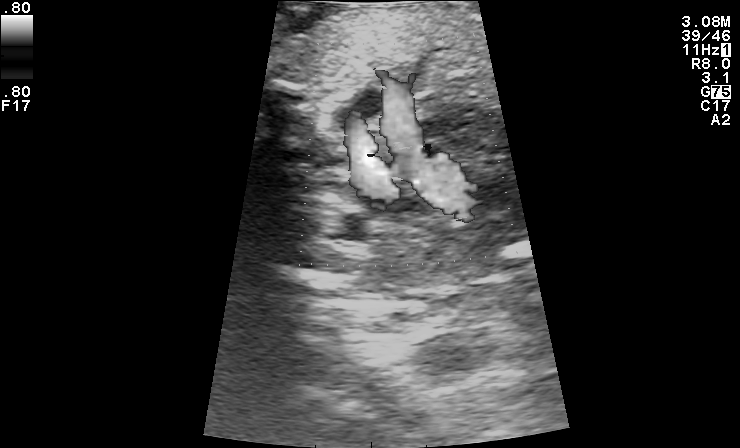
Which standard ultrasound plane is shown: fetal abdomen, fetal brain, fetal femur, fetal thorax, maternal cervix, or other? If it's fetal brain and one of the three standard brain planes (trans-thalamic, trans-cerebellum, trans-ventricular), name which.

Other